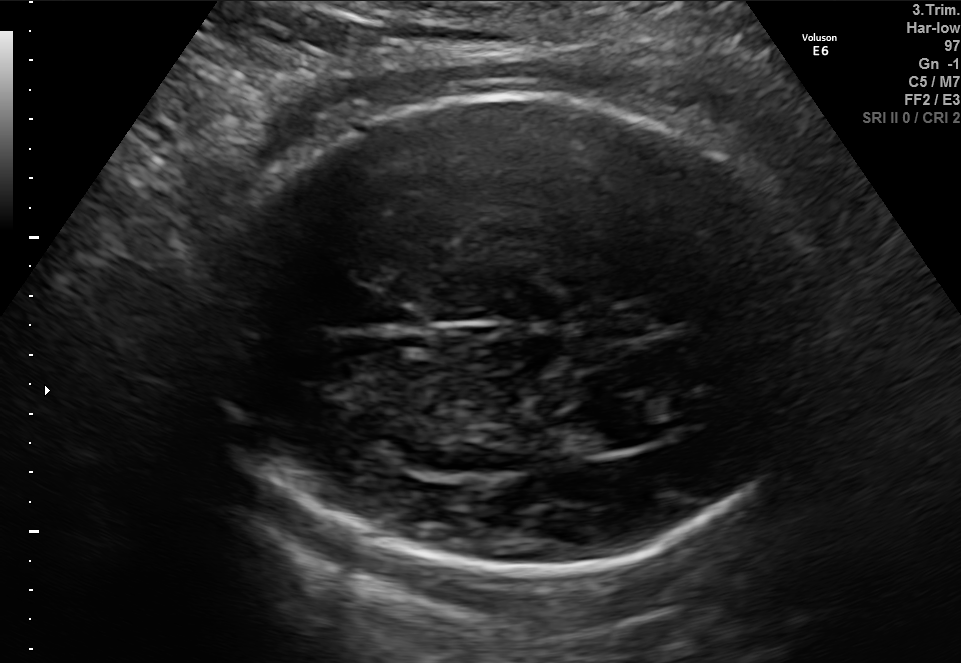
This is a 2D ultrasound frame. Does it show fetal abdomen, fetal brain, fetal femur, fetal thorax, maternal cervix, or other? If it's fetal brain and one of the three standard brain planes (trans-thalamic, trans-cerebellum, trans-ventricular), name which.

Fetal brain (trans-thalamic plane)